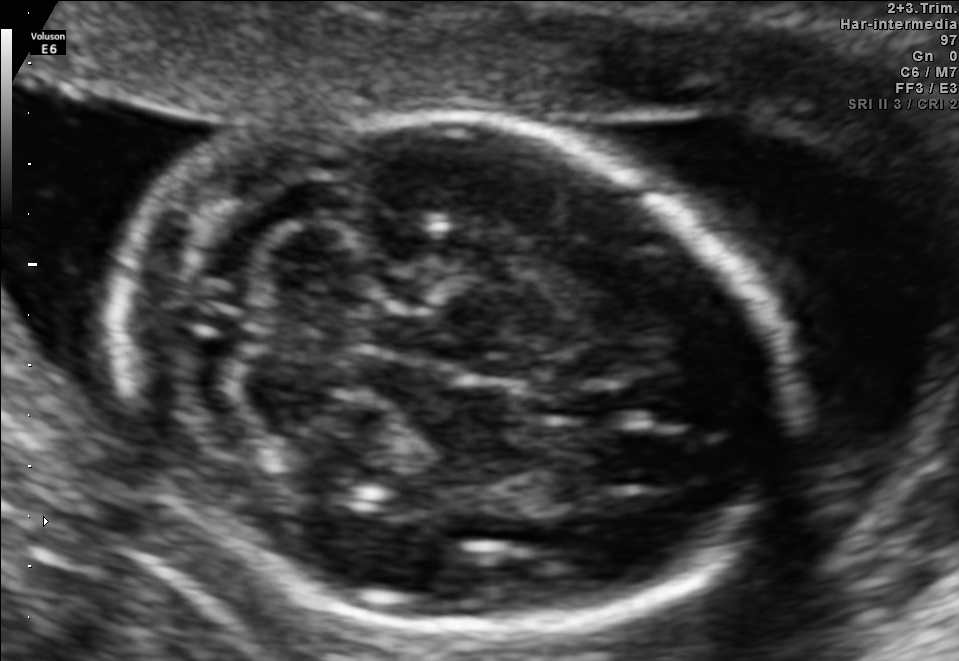
In this fetal brain, trans-cerebellum plane, give bounding boxes for the head outline, cavum septum pellucidum (CSP), and lateral ventricle (LV), where visible.

Head: [107,109,796,632]